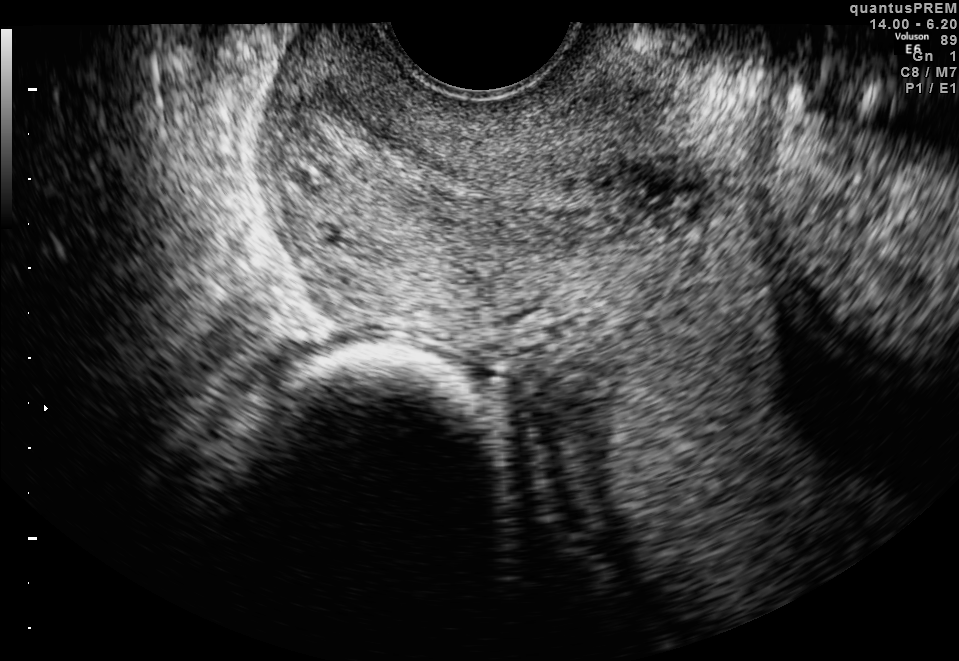
Classify this ultrasound image as one of these — fetal abdomen, fetal brain, fetal femur, fetal thorax, maternal cervix, or other. If it's fetal brain and one of the three standard brain planes (trans-thalamic, trans-cerebellum, trans-ventricular), name which.

Maternal cervix